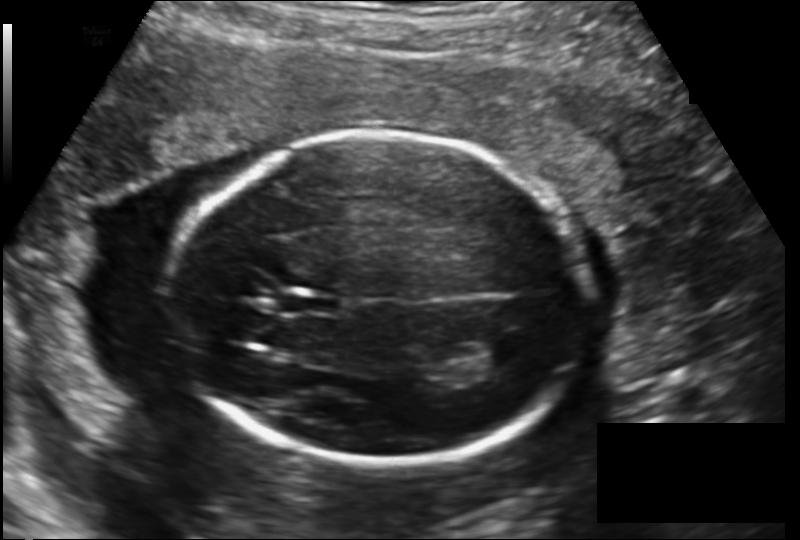
Measure the fetal head circumference shown in this ultrasound image. Image width: 130.6 mm.

Head circumference: 199.3 mm.